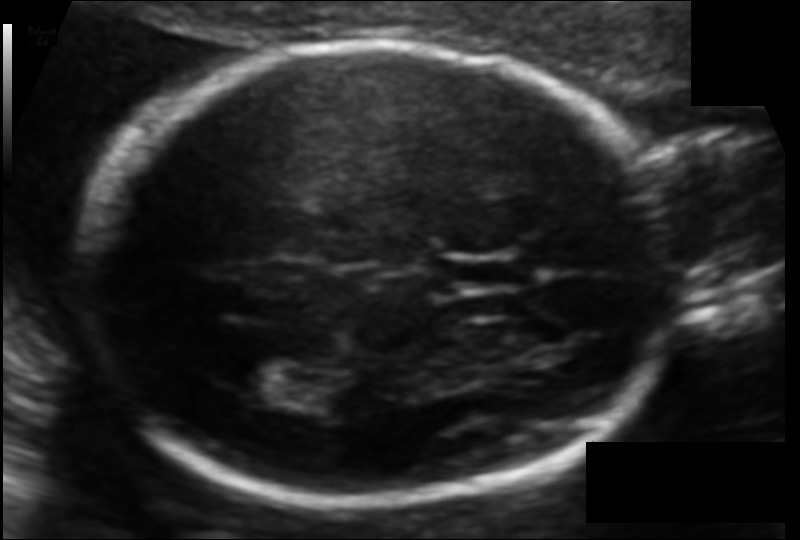
From this fetal ultrasound, estimate the head circumference (image width 83.2 mm).

Head circumference: 177.4 mm.